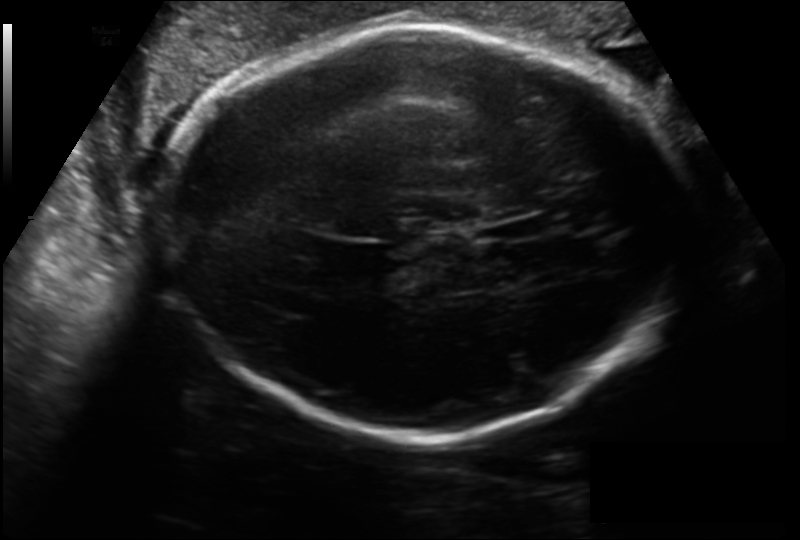
Fetal head ultrasound. Image width: 158.9 mm. Locate the fetal head.

Head: [168,26,681,440]